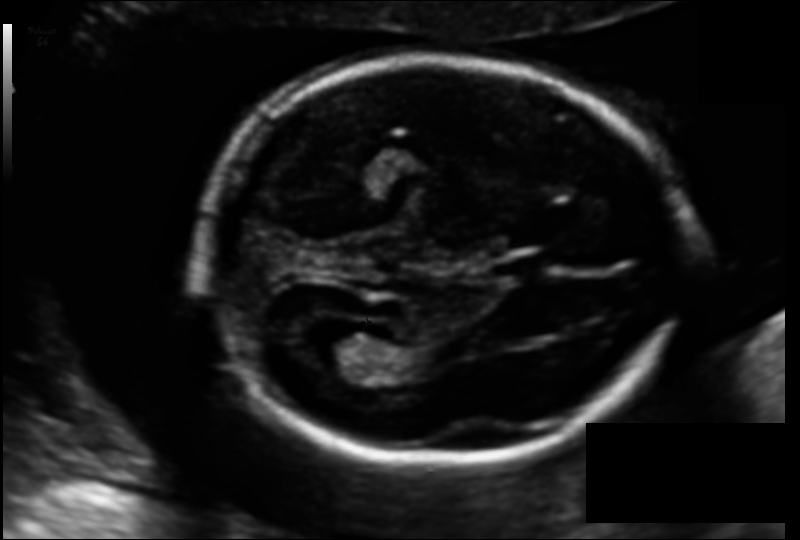
Fetal head ultrasound. Image width: 97.9 mm. Where is the lateral ventricle?

Lateral ventricle bounding box: [297,313,386,386]